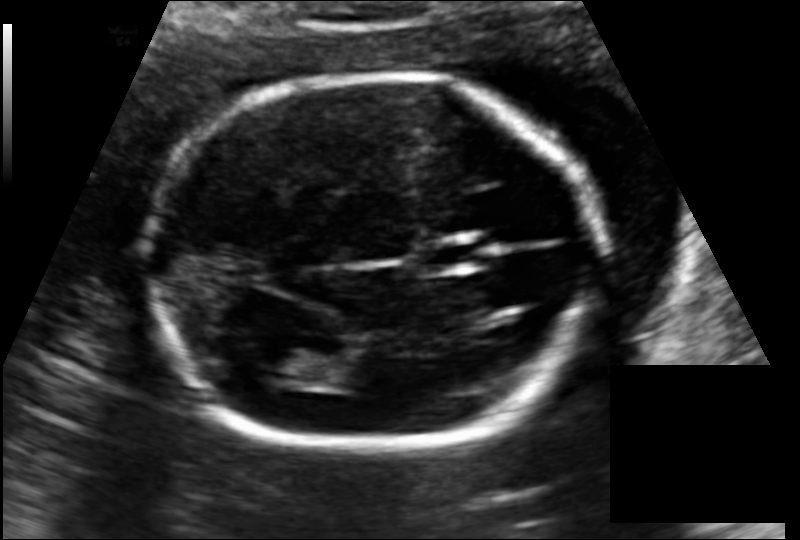
Fetal head ultrasound. Image width: 101.6 mm. Where is the fetal head?

Head bounding box: [148,74,603,453]